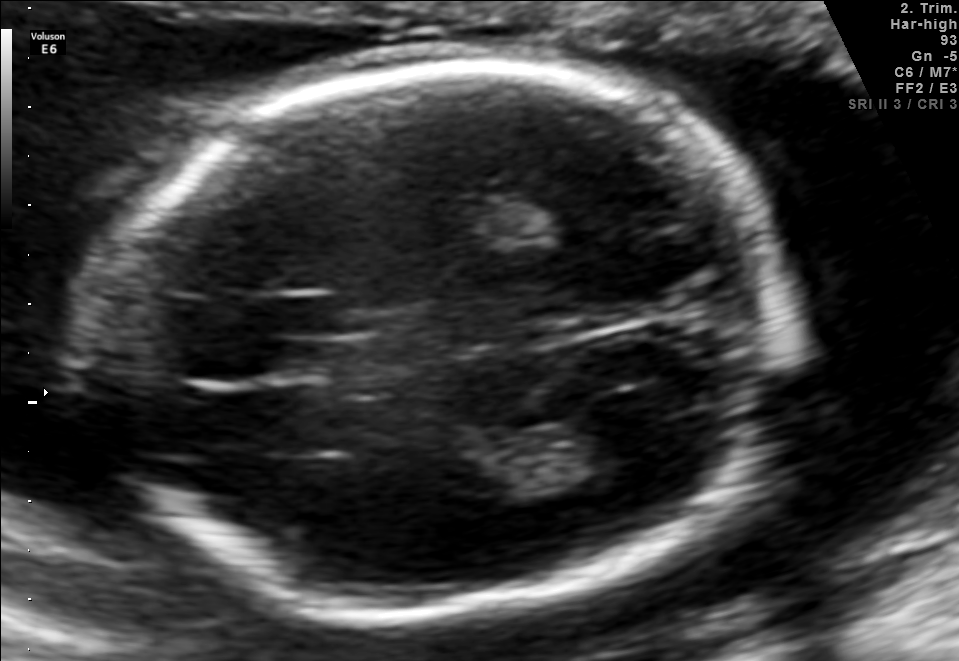
Fetal brain, trans-thalamic plane. Locate the lateral ventricle.

Lateral ventricle: [538,394,673,493]